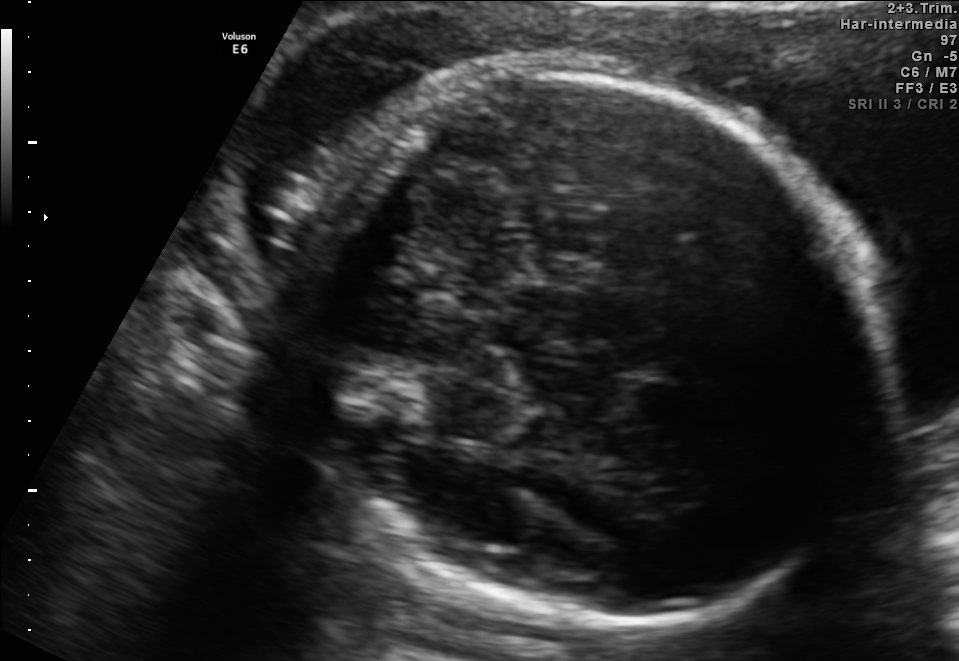
In this fetal brain, trans-thalamic plane, give bounding boxes for the head outline, cavum septum pellucidum (CSP), and lateral ventricle (LV), where visible.

Head: [293,62,882,627]